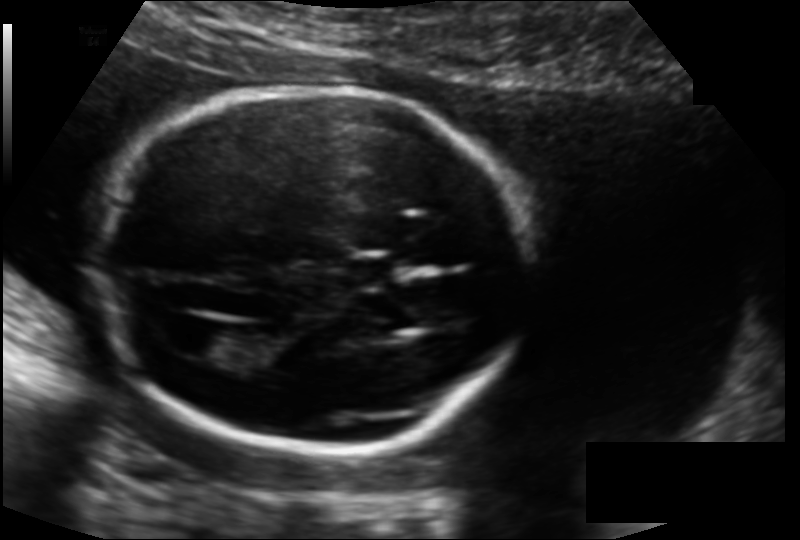
What is the fetal head circumference? Image width is 107.7 mm.

174.6 mm